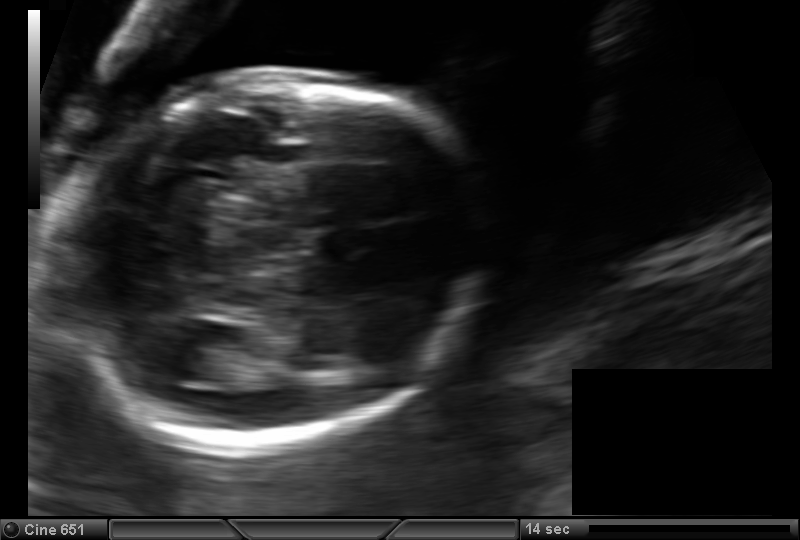
Fetal head ultrasound. Image width: 106.1 mm. Locate the fetal head and, if visible, the cavum septum pellucidum (CSP) and lateral ventricle (LV). Give bounding boxes as [x1,y1,x2,y2].

Head: [56,82,482,450]